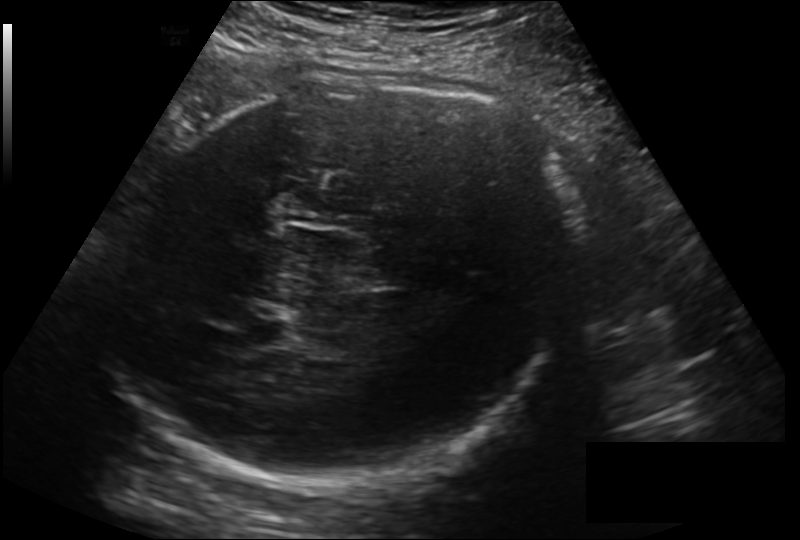
Fetal head ultrasound. Image width: 168.5 mm. Locate the fetal head.

Head: [118,74,576,485]